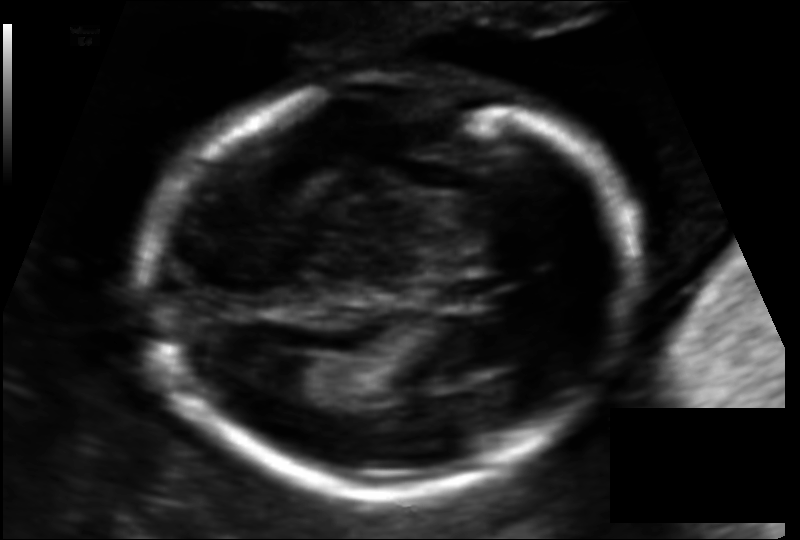
In this fetal head ultrasound, give the bounding box of the lateral ventricle. Image width: 92.3 mm.

[255,352,339,403]